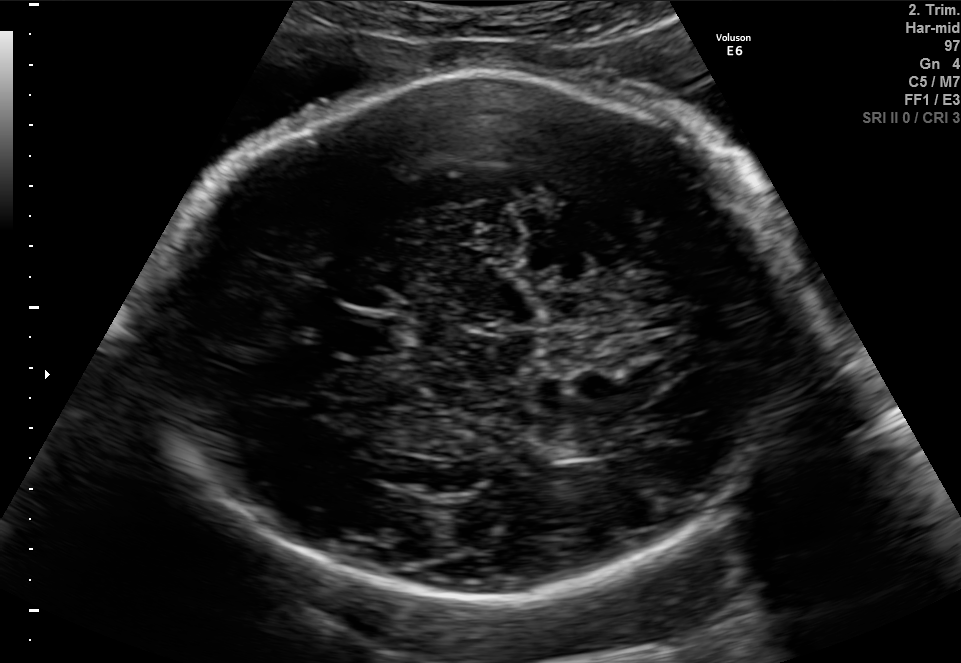
Fetal brain, trans-thalamic plane. Where is the lateral ventricle?

Lateral ventricle bounding box: [551,434,606,461]